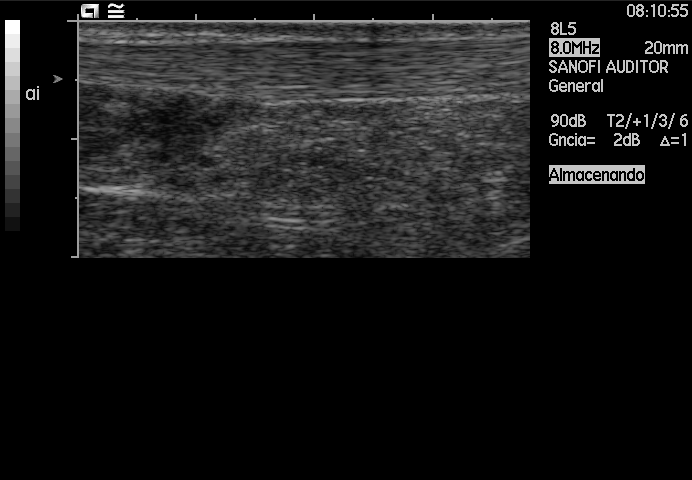
Identify the standard plane in this ultrasound image: fetal abdomen, fetal brain, fetal femur, fetal thorax, maternal cervix, or other. If it's fetal brain and one of the three standard brain planes (trans-thalamic, trans-cerebellum, trans-ventricular), name which.

Other